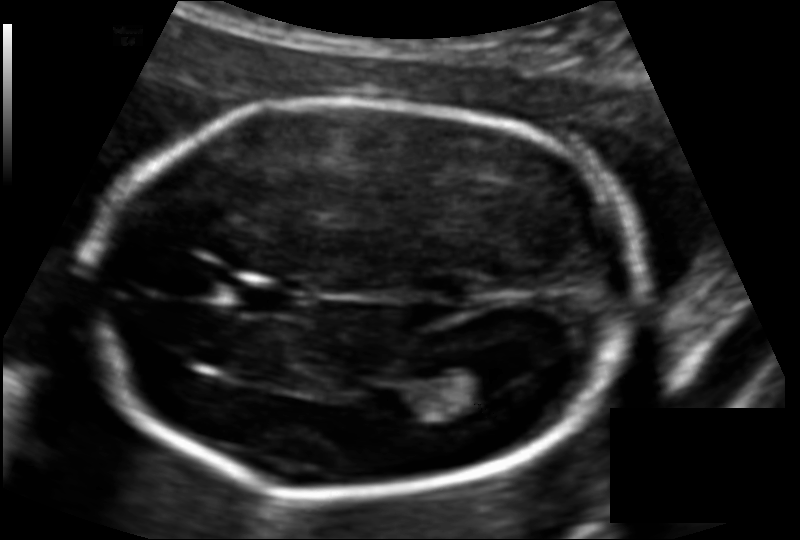
Fetal head ultrasound. Image width: 93.9 mm. Where is the cavum septum pellucidum?

CSP bounding box: [232,277,312,322]